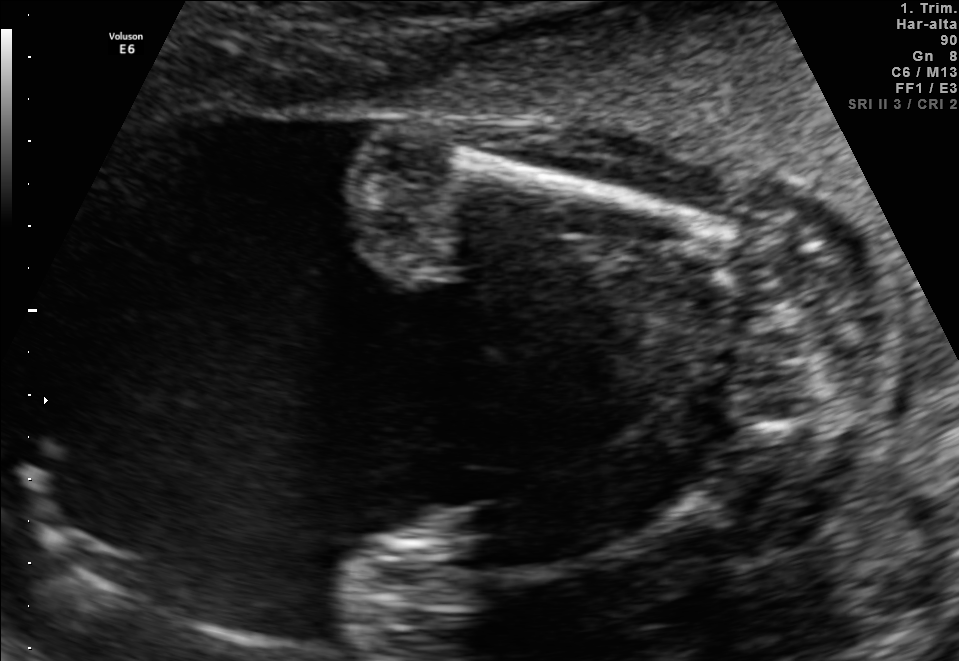
Classify this ultrasound image as one of these — fetal abdomen, fetal brain, fetal femur, fetal thorax, maternal cervix, or other. If it's fetal brain and one of the three standard brain planes (trans-thalamic, trans-cerebellum, trans-ventricular), name which.

Fetal femur